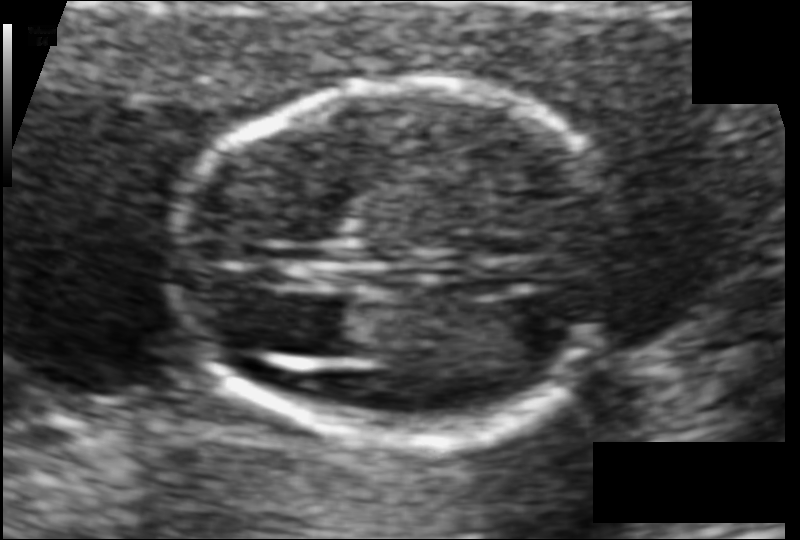
Fetal head ultrasound. Image width: 61.4 mm. Give [x1,y1,x2,y2] bounding boxes for each visible structure among: fetal head, CSP, LV.

Head: [175,86,620,436]